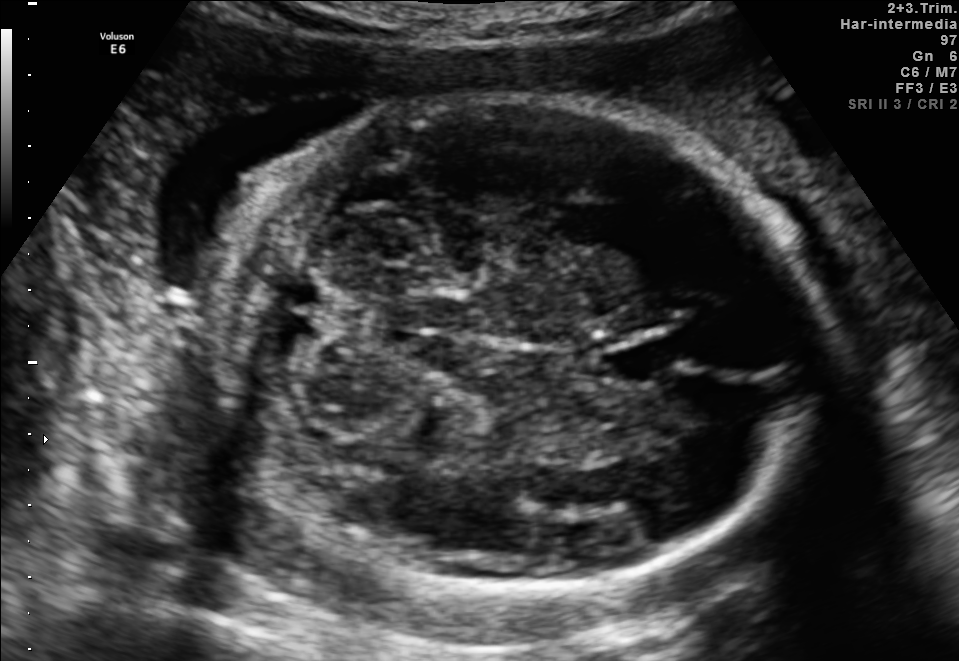
Fetal brain, trans-cerebellum plane. Locate the fetal head.

Head: [202,94,823,583]